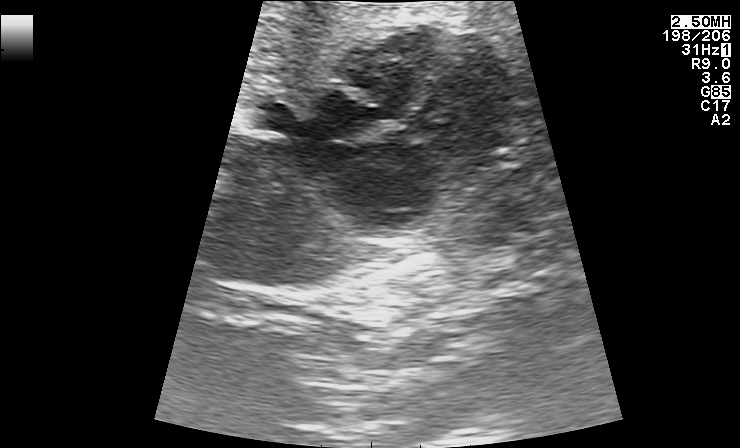
This is a 2D ultrasound frame. Does it show fetal abdomen, fetal brain, fetal femur, fetal thorax, maternal cervix, or other? If it's fetal brain and one of the three standard brain planes (trans-thalamic, trans-cerebellum, trans-ventricular), name which.

Other